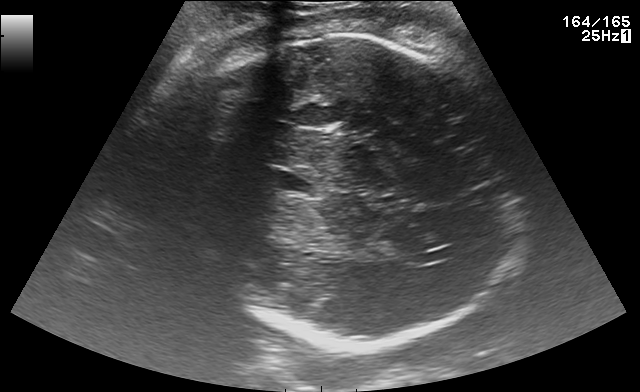
Fetal brain, trans-thalamic plane. Locate the lateral ventricle.

Lateral ventricle: [413,243,456,269]